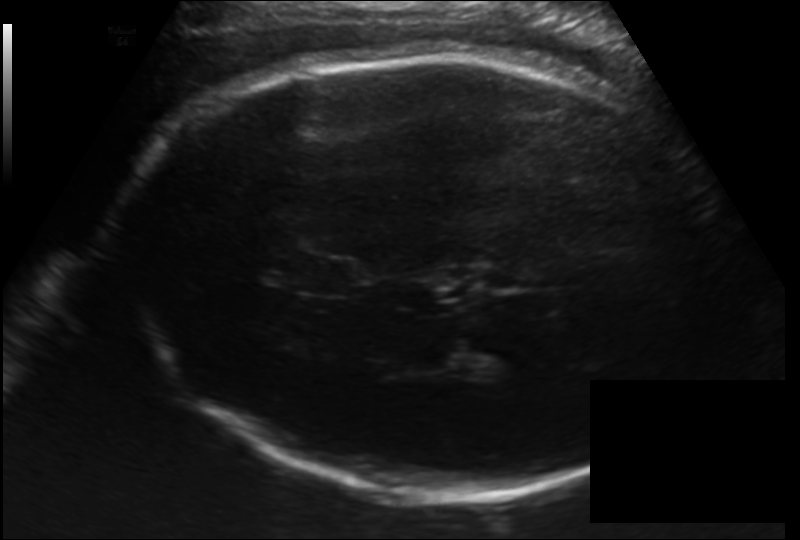
In this fetal head ultrasound, give the bounding box of the fetal head. Image width: 153.4 mm.

[118,51,727,497]